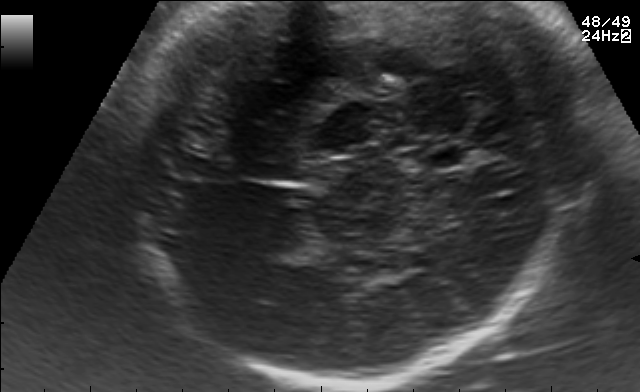
Classify this ultrasound image as one of these — fetal abdomen, fetal brain, fetal femur, fetal thorax, maternal cervix, or other. If it's fetal brain and one of the three standard brain planes (trans-thalamic, trans-cerebellum, trans-ventricular), name which.

Fetal brain (trans-thalamic plane)